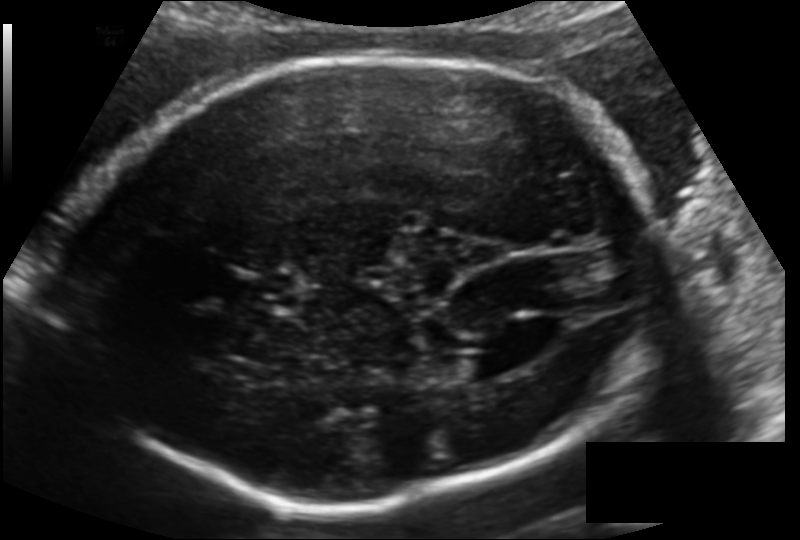
Fetal head ultrasound. Image width: 118.6 mm. Where is the lateral ventricle?

Lateral ventricle bounding box: [446,346,508,391]